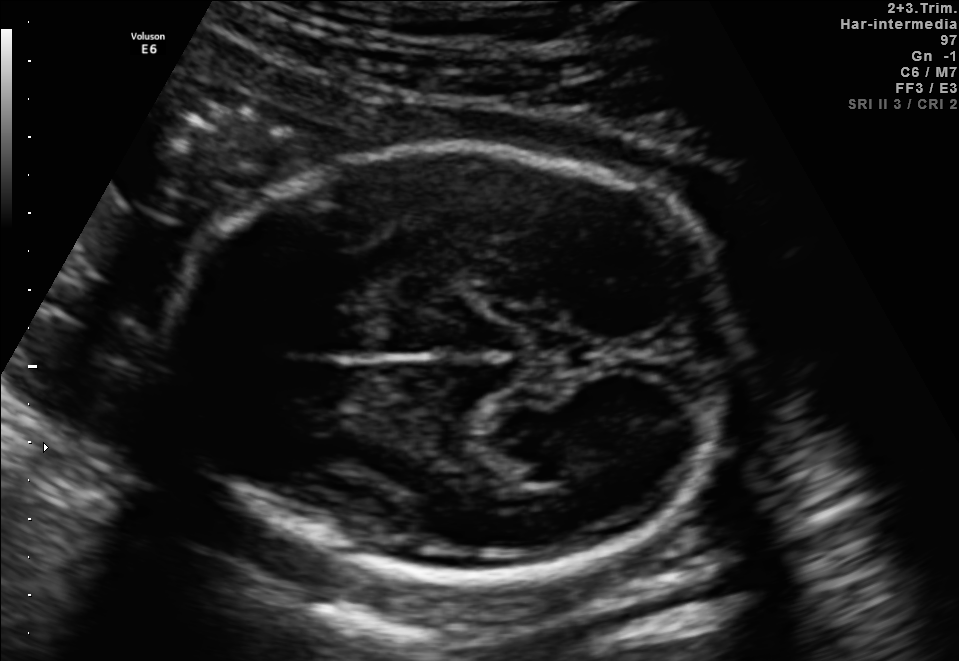
In this fetal brain, trans-thalamic plane, give the bounding box of the fetal head.

[166,144,733,579]